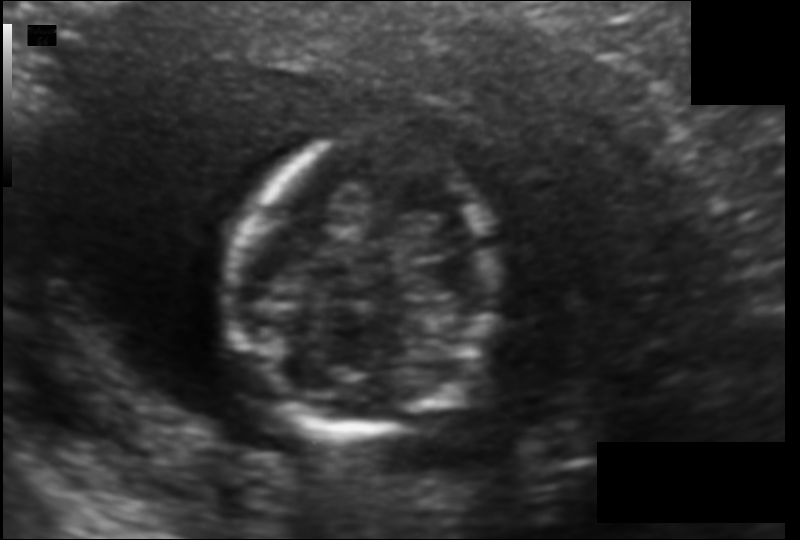
In this fetal head ultrasound, give bounding boxes for the head outline, cavum septum pellucidum (CSP), and lateral ventricle (LV), where visible. Image width: 83.0 mm.

Head: [228,138,494,435]